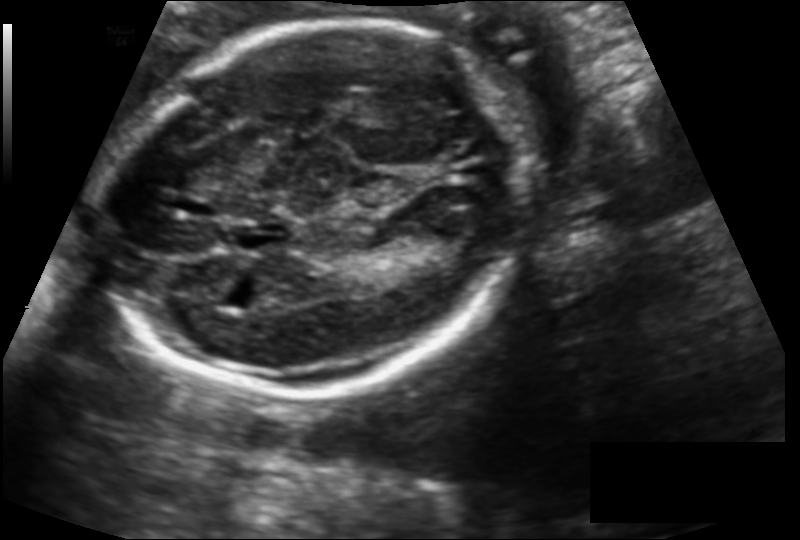
Measure the fetal head circumference shown in this ultrasound image. Image width: 106.3 mm.

Head circumference: 175.1 mm.